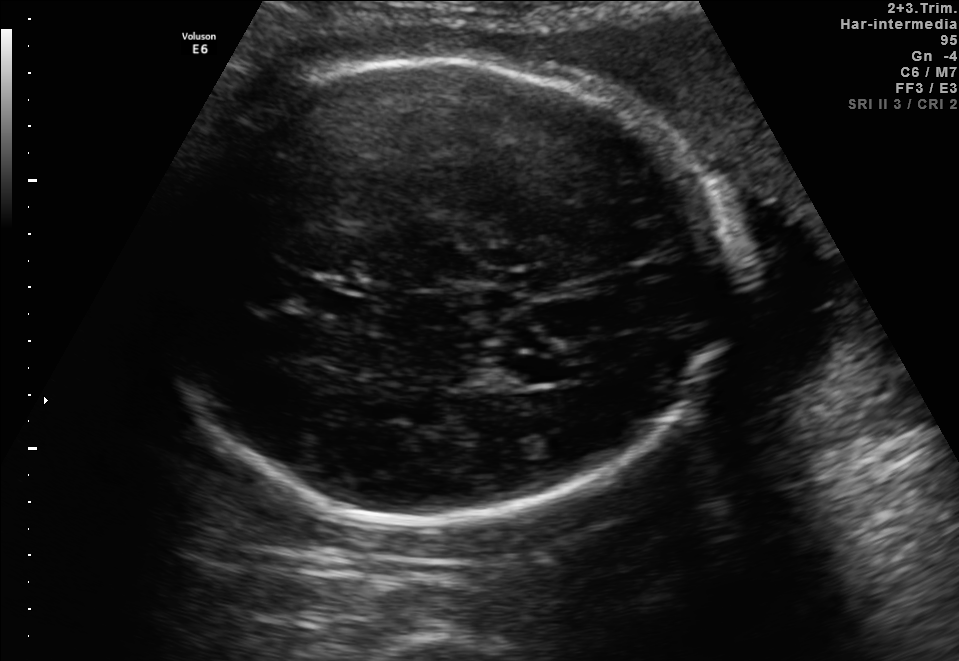
Fetal brain, trans-thalamic plane. Locate the cavum septum pellucidum.

CSP: [306,278,368,317]